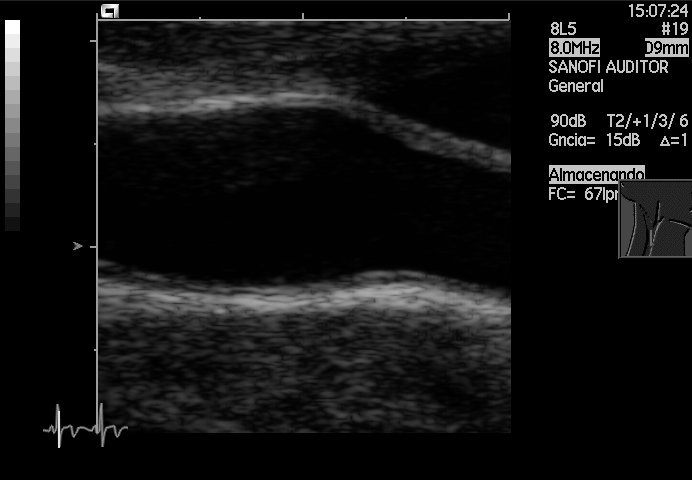
Identify the standard plane in this ultrasound image: fetal abdomen, fetal brain, fetal femur, fetal thorax, maternal cervix, or other. If it's fetal brain and one of the three standard brain planes (trans-thalamic, trans-cerebellum, trans-ventricular), name which.

Other